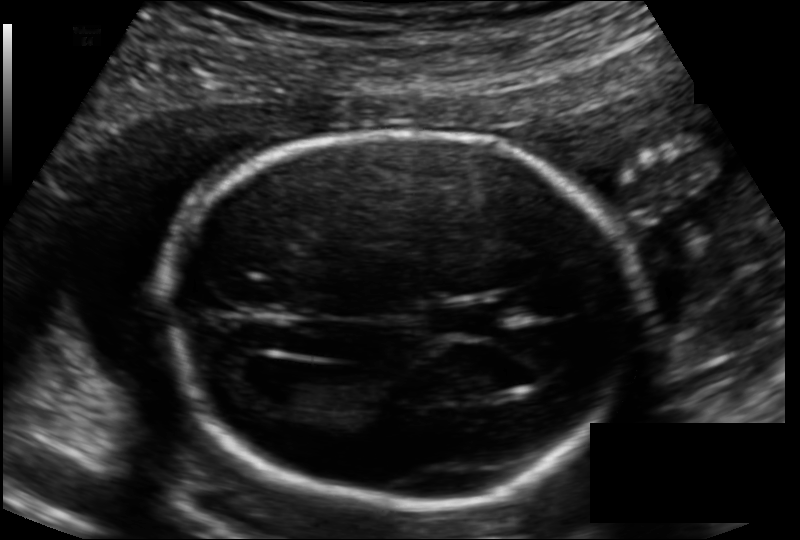
Fetal head ultrasound. Image width: 100.8 mm. Where is the fetal head?

Head bounding box: [168,133,634,505]